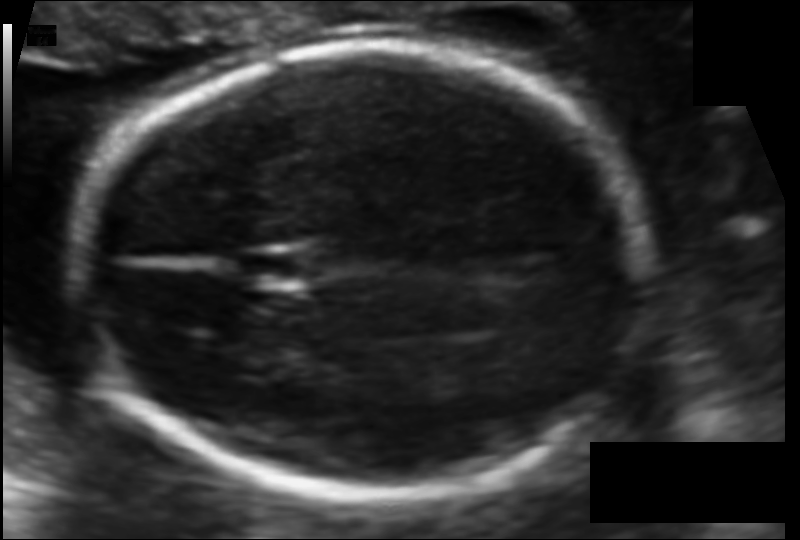
Fetal head ultrasound. Image width: 84.8 mm. Give [x1,y1,x2,y2] bounding boxes for each visible structure among: fetal head, CSP, LV.

Head: [81,47,644,500]
CSP: [235,248,308,290]